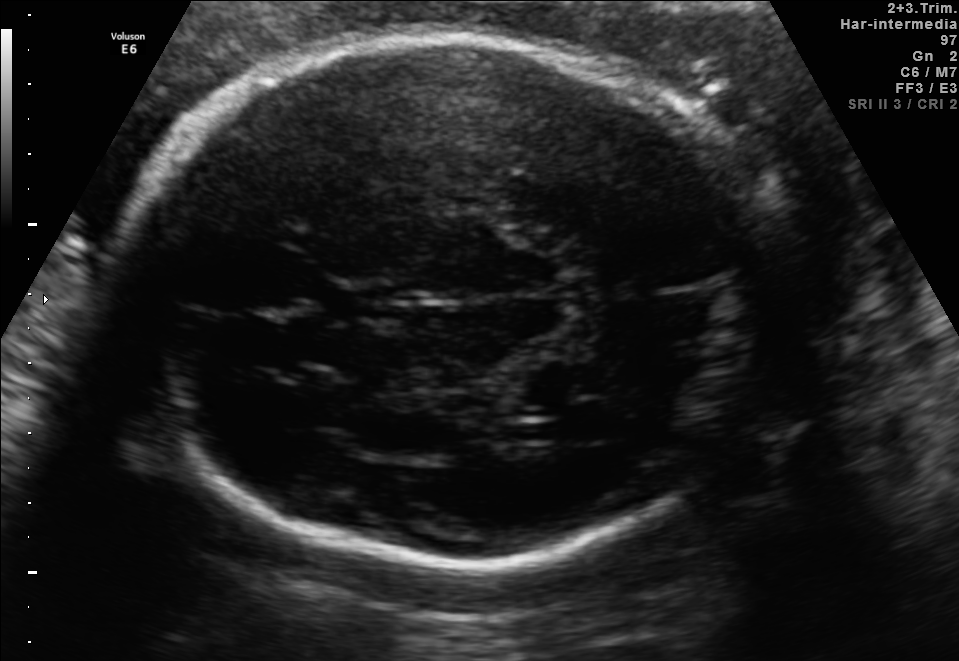
Fetal brain, trans-thalamic plane. Where is the cavum septum pellucidum?

CSP bounding box: [322,280,392,324]